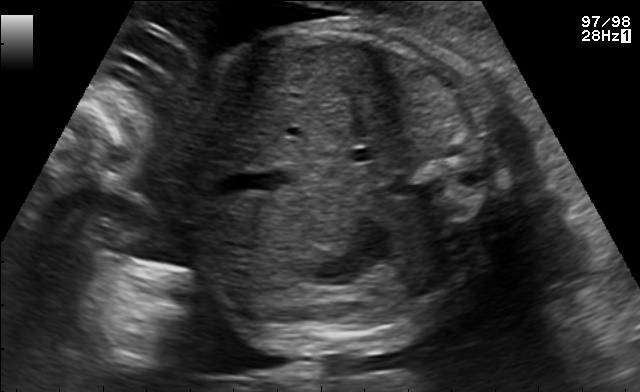
Which standard ultrasound plane is shown: fetal abdomen, fetal brain, fetal femur, fetal thorax, maternal cervix, or other? If it's fetal brain and one of the three standard brain planes (trans-thalamic, trans-cerebellum, trans-ventricular), name which.

Fetal abdomen